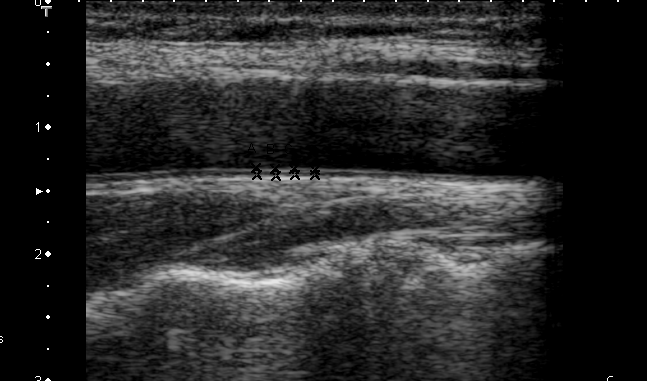
Identify the standard plane in this ultrasound image: fetal abdomen, fetal brain, fetal femur, fetal thorax, maternal cervix, or other. If it's fetal brain and one of the three standard brain planes (trans-thalamic, trans-cerebellum, trans-ventricular), name which.

Other